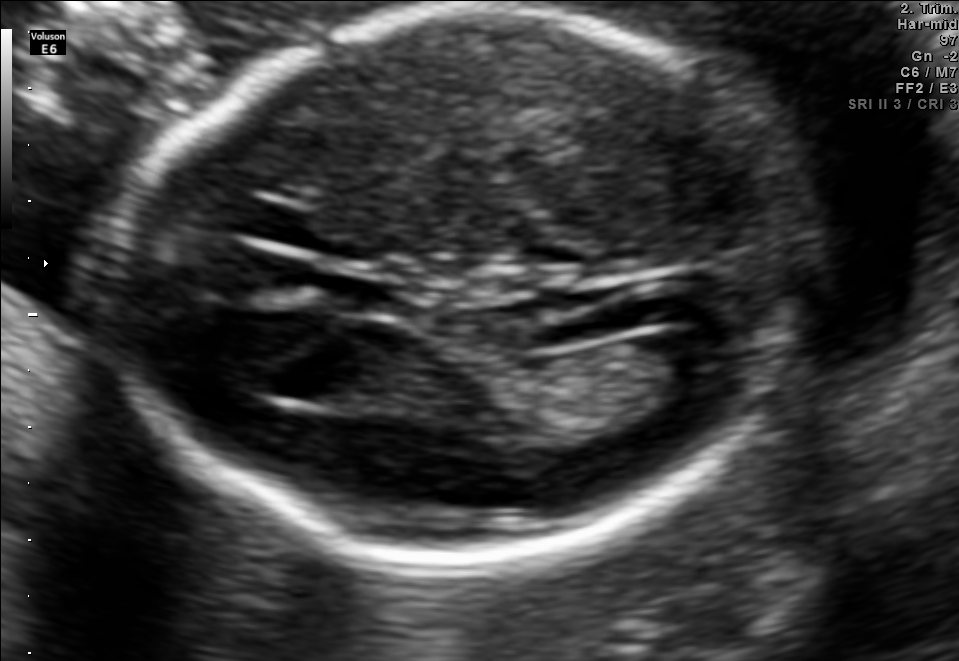
Fetal brain, trans-ventricular plane. Where is the fetal head?

Head bounding box: [101,4,828,565]